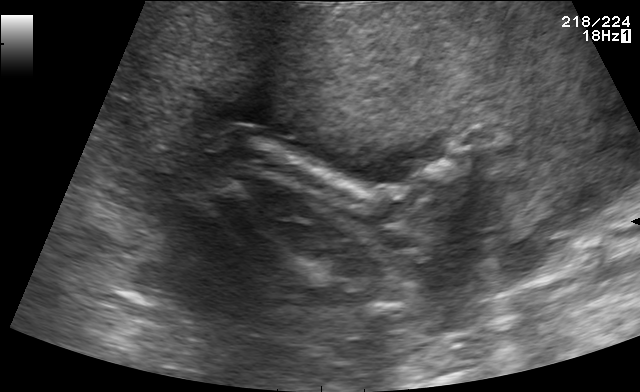
Classify this ultrasound image as one of these — fetal abdomen, fetal brain, fetal femur, fetal thorax, maternal cervix, or other. If it's fetal brain and one of the three standard brain planes (trans-thalamic, trans-cerebellum, trans-ventricular), name which.

Other